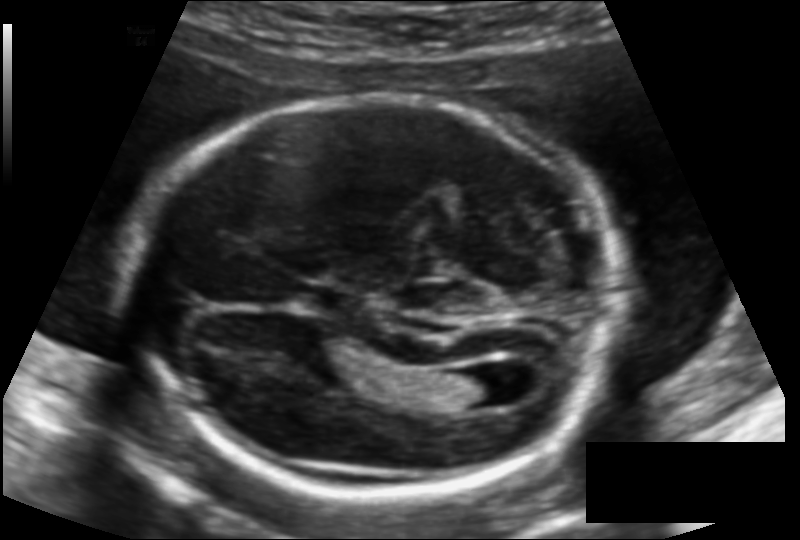
Fetal head ultrasound. Image width: 99.7 mm. Where is the fetal head?

Head bounding box: [133,95,614,494]